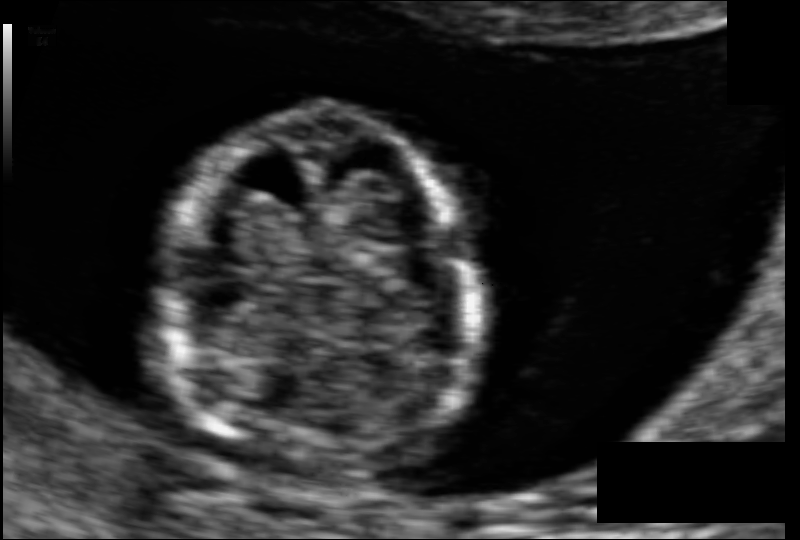
Estimate the fetal head circumference from this 2D ultrasound.

Head circumference: 76.4 mm (image width 54.8 mm).